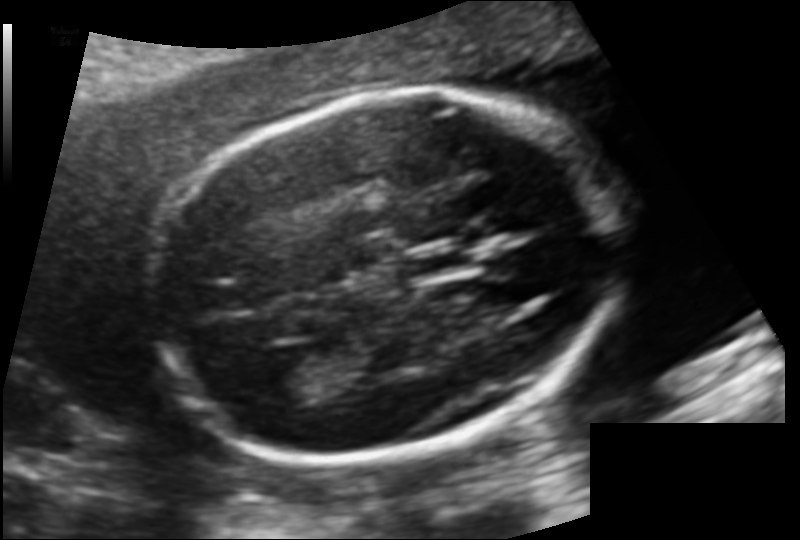
Fetal head ultrasound. Image width: 96.3 mm. Where is the lateral ventricle?

Lateral ventricle bounding box: [256,352,337,411]